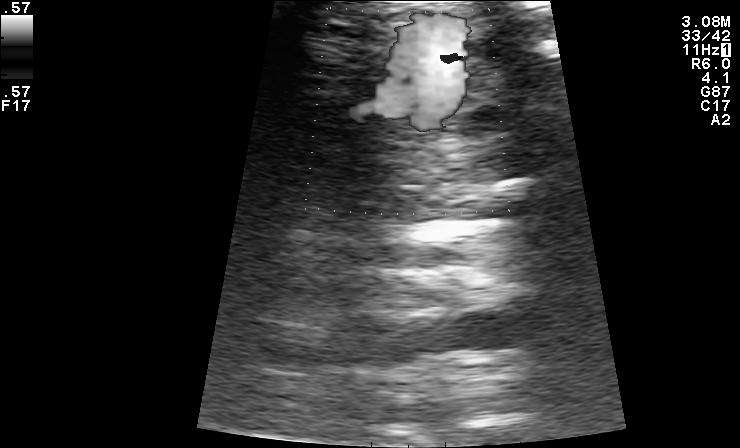
Identify the standard plane in this ultrasound image: fetal abdomen, fetal brain, fetal femur, fetal thorax, maternal cervix, or other. If it's fetal brain and one of the three standard brain planes (trans-thalamic, trans-cerebellum, trans-ventricular), name which.

Other